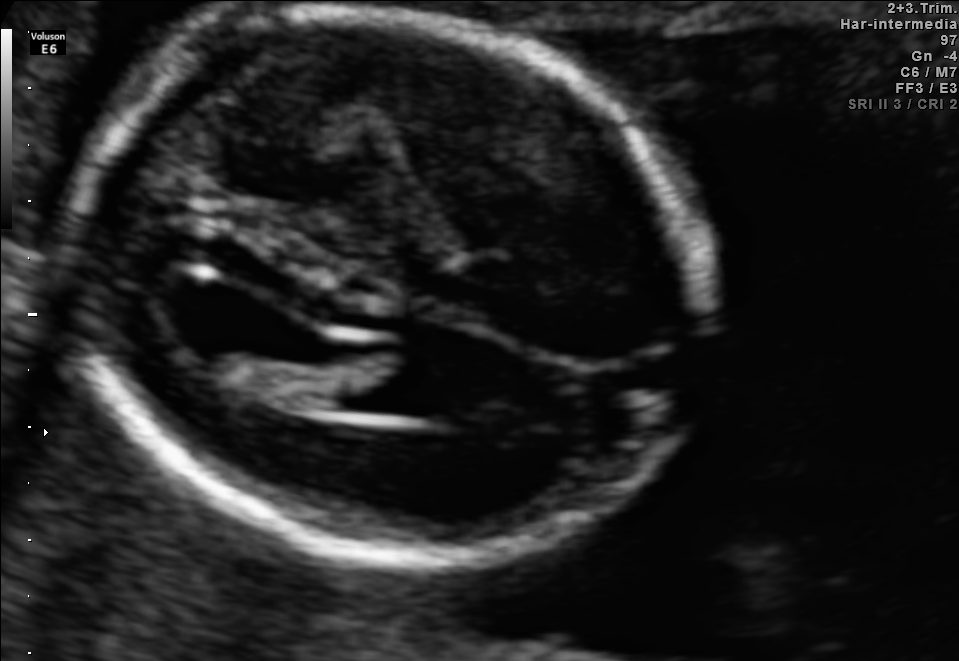
In this fetal brain, trans-ventricular plane, give the bounding box of the fetal head.

[54,4,729,577]